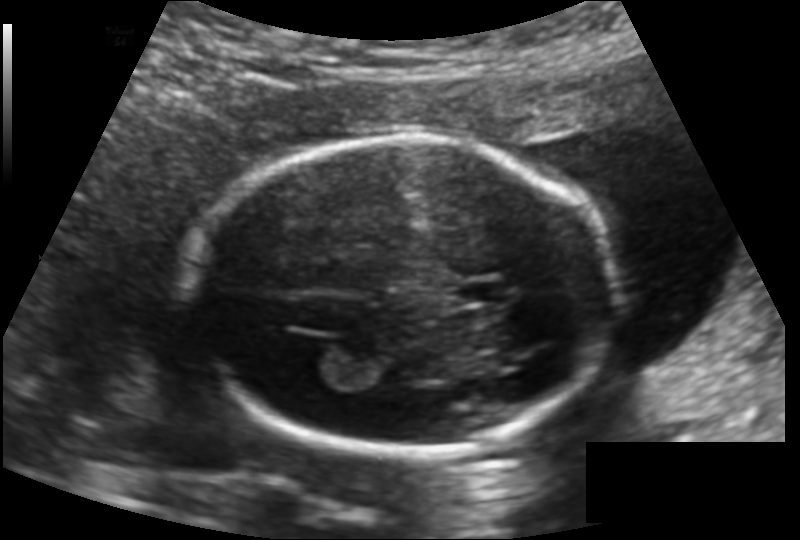
Estimate the fetal head circumference from this 2D ultrasound. Image width: 109.1 mm.

Head circumference: 162.7 mm.